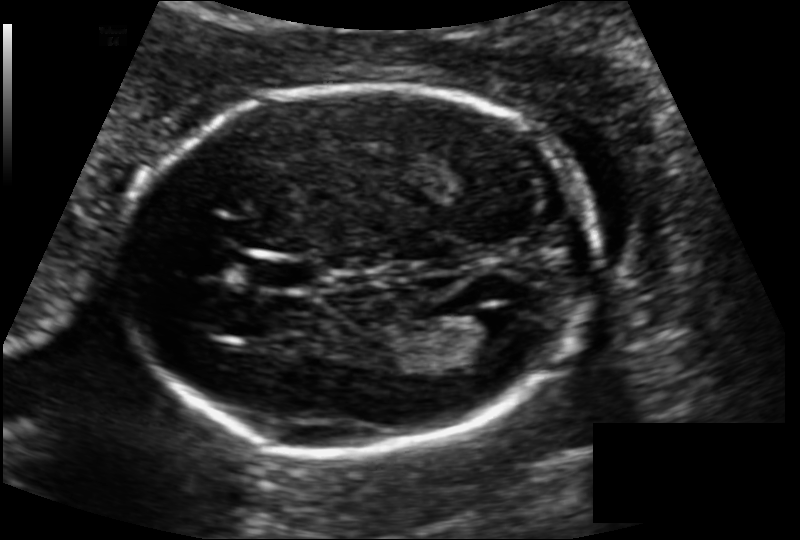
In this fetal head ultrasound, give bounding boxes for the head outline, cavum septum pellucidum (CSP), and lateral ventricle (LV), where visible. Image width: 99.0 mm.

Head: [121,87,601,457]
CSP: [246,253,317,295]
Lateral ventricle: [444,314,526,368]